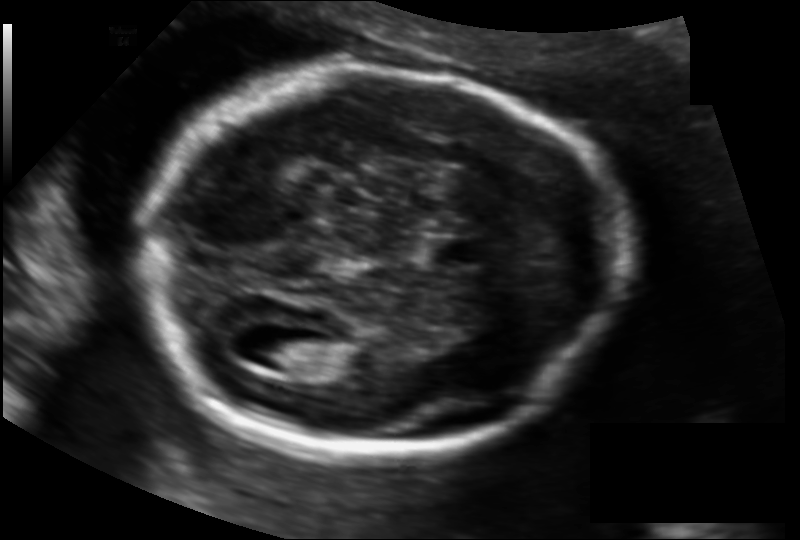
In this fetal head ultrasound, give bounding boxes for the head outline, cavum septum pellucidum (CSP), and lateral ventricle (LV), where visible. Image width: 102.3 mm.

Head: [142,69,621,452]
CSP: [429,236,482,268]
Lateral ventricle: [251,328,317,376]